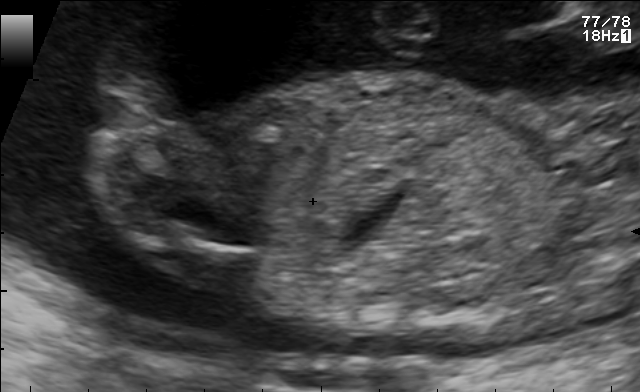
Which standard ultrasound plane is shown: fetal abdomen, fetal brain, fetal femur, fetal thorax, maternal cervix, or other? If it's fetal brain and one of the three standard brain planes (trans-thalamic, trans-cerebellum, trans-ventricular), name which.

Other